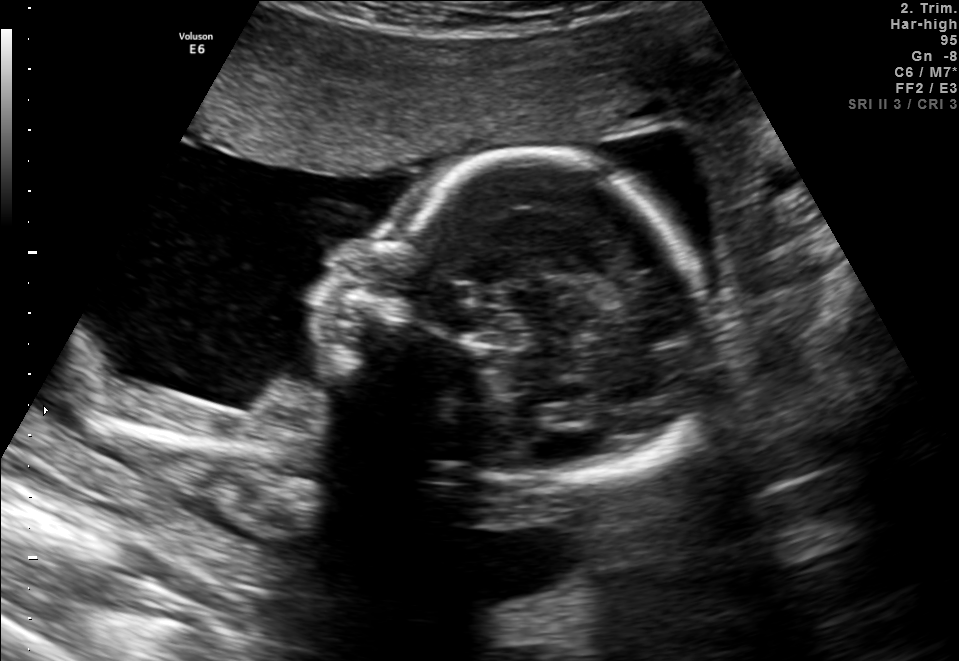
This is a 2D ultrasound frame. Does it show fetal abdomen, fetal brain, fetal femur, fetal thorax, maternal cervix, or other? If it's fetal brain and one of the three standard brain planes (trans-thalamic, trans-cerebellum, trans-ventricular), name which.

Other